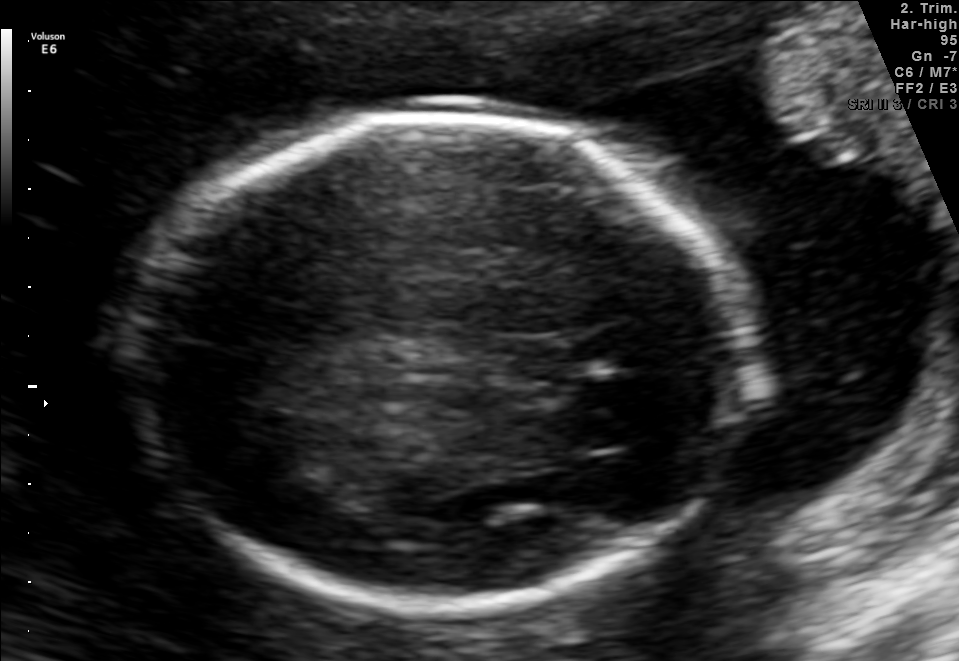
In this fetal brain, trans-thalamic plane, give bounding boxes for the head outline, cavum septum pellucidum (CSP), and lateral ventricle (LV), where visible.

Head: [142,116,749,597]